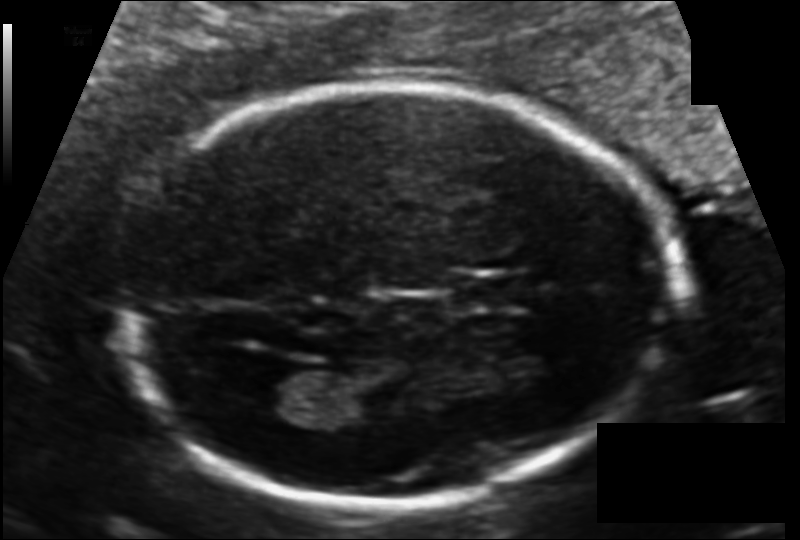
In this fetal head ultrasound, give bounding boxes for the head outline, cavum septum pellucidum (CSP), and lateral ventricle (LV), where visible. Image width: 90.0 mm.

Head: [116,87,679,507]
CSP: [451,276,526,309]
Lateral ventricle: [237,355,337,430]